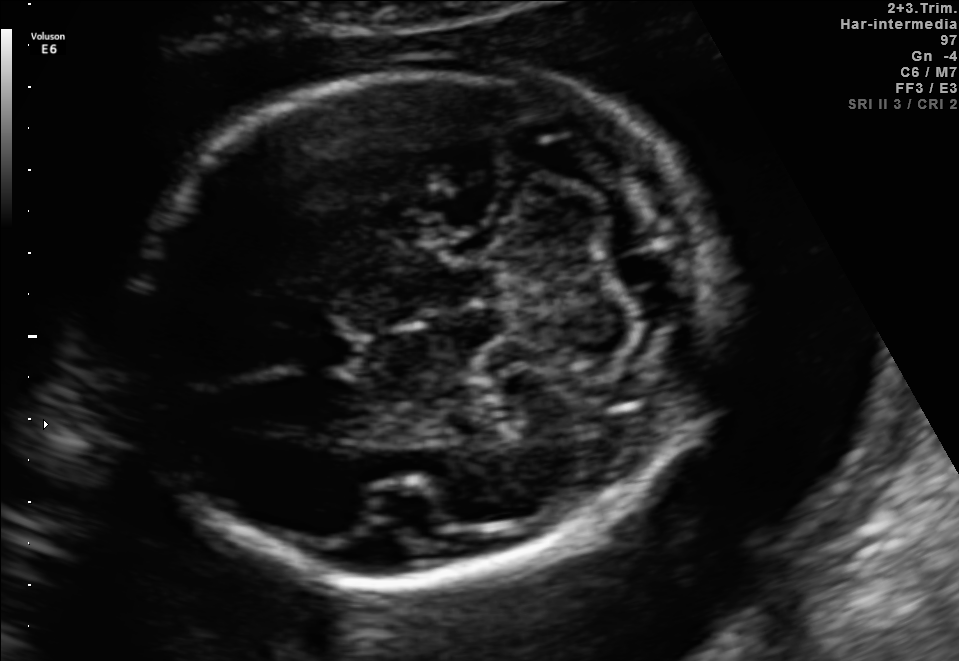
Fetal brain, trans-cerebellum plane. Where is the cavum septum pellucidum?

CSP bounding box: [288,329,358,374]